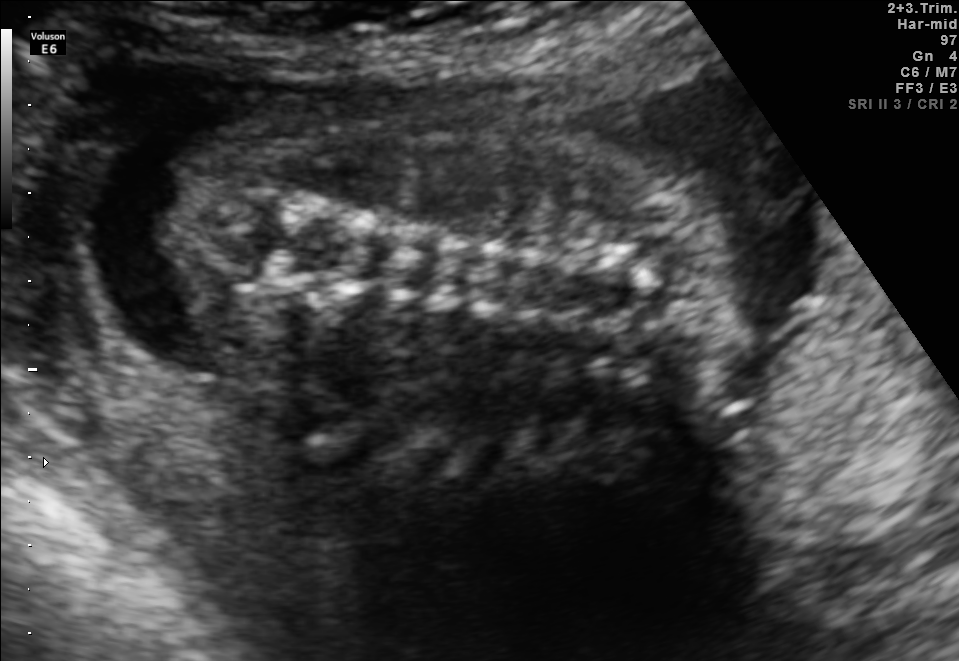
Which standard ultrasound plane is shown: fetal abdomen, fetal brain, fetal femur, fetal thorax, maternal cervix, or other? If it's fetal brain and one of the three standard brain planes (trans-thalamic, trans-cerebellum, trans-ventricular), name which.

Other